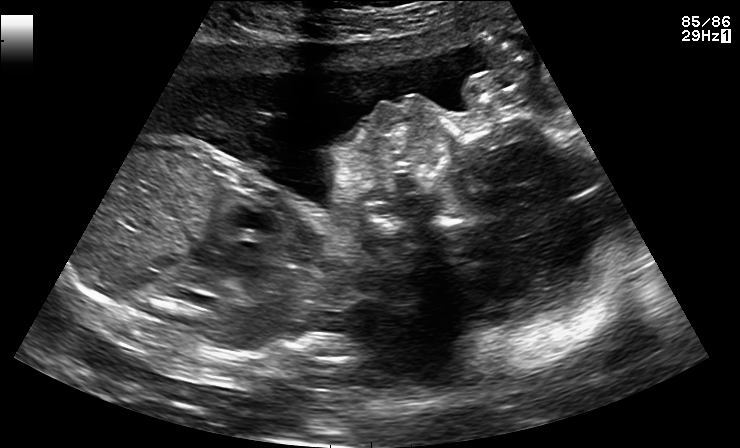
Identify the standard plane in this ultrasound image: fetal abdomen, fetal brain, fetal femur, fetal thorax, maternal cervix, or other. If it's fetal brain and one of the three standard brain planes (trans-thalamic, trans-cerebellum, trans-ventricular), name which.

Other